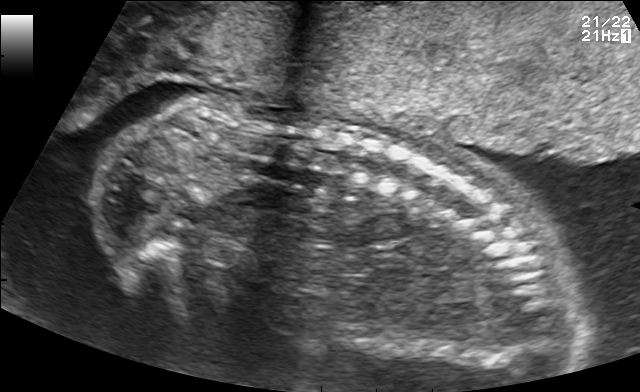
Which standard ultrasound plane is shown: fetal abdomen, fetal brain, fetal femur, fetal thorax, maternal cervix, or other? If it's fetal brain and one of the three standard brain planes (trans-thalamic, trans-cerebellum, trans-ventricular), name which.

Other